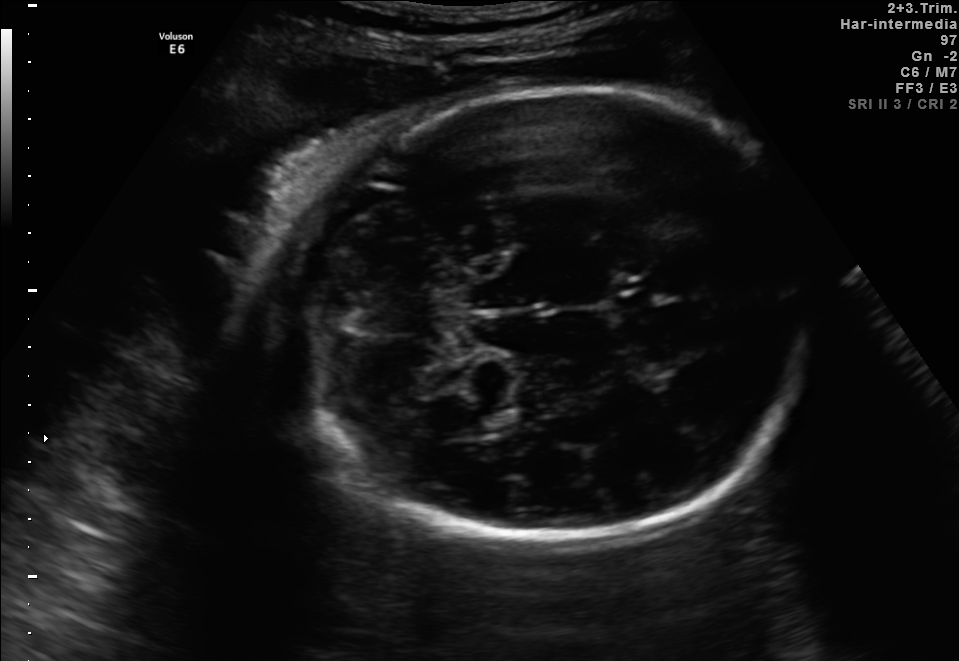
This is a 2D ultrasound frame. Does it show fetal abdomen, fetal brain, fetal femur, fetal thorax, maternal cervix, or other? If it's fetal brain and one of the three standard brain planes (trans-thalamic, trans-cerebellum, trans-ventricular), name which.

Fetal brain (trans-thalamic plane)